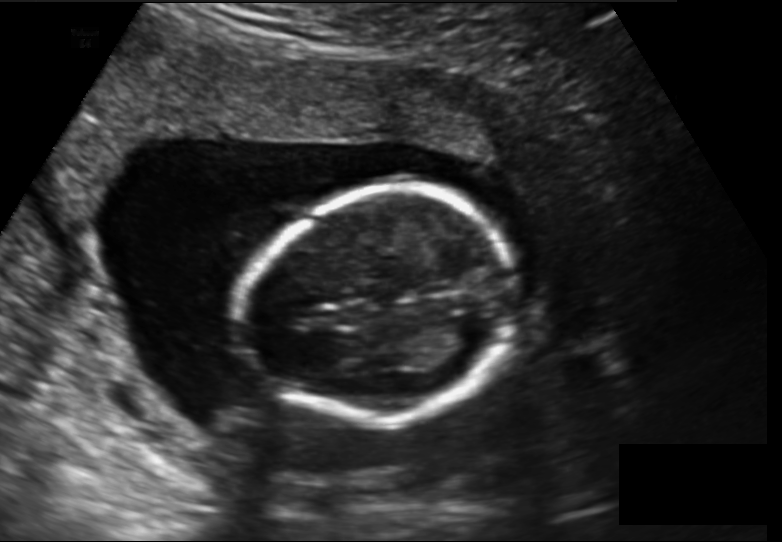
In this fetal head ultrasound, give the bounding box of the fetal head. Image width: 122.9 mm.

[245,188,519,423]